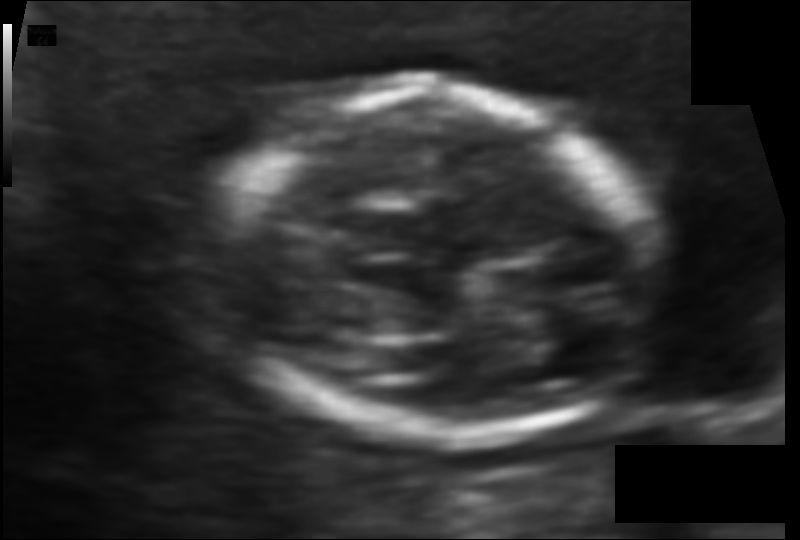
Estimate the fetal head circumference from this 2D ultrasound.

Head circumference: 103.7 mm (image width 66.1 mm).